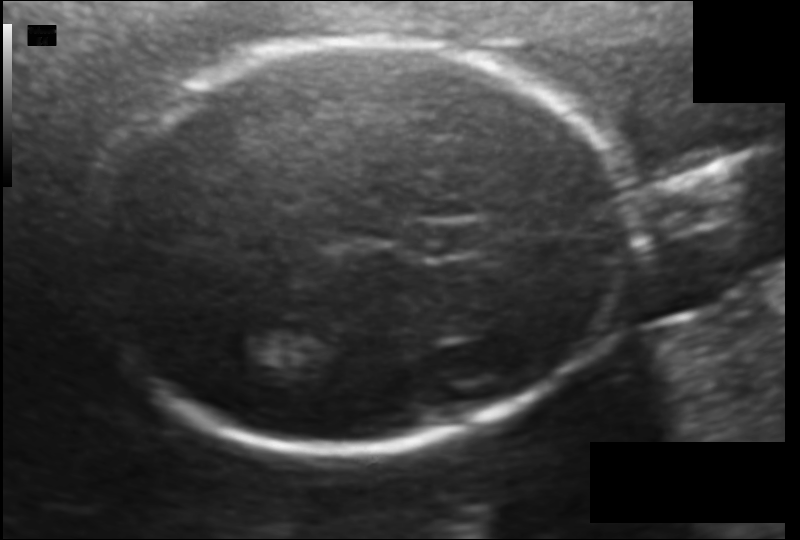
In this fetal head ultrasound, give the bounding box of the lateral ventricle. Image width: 90.8 mm.

[226,329,295,368]